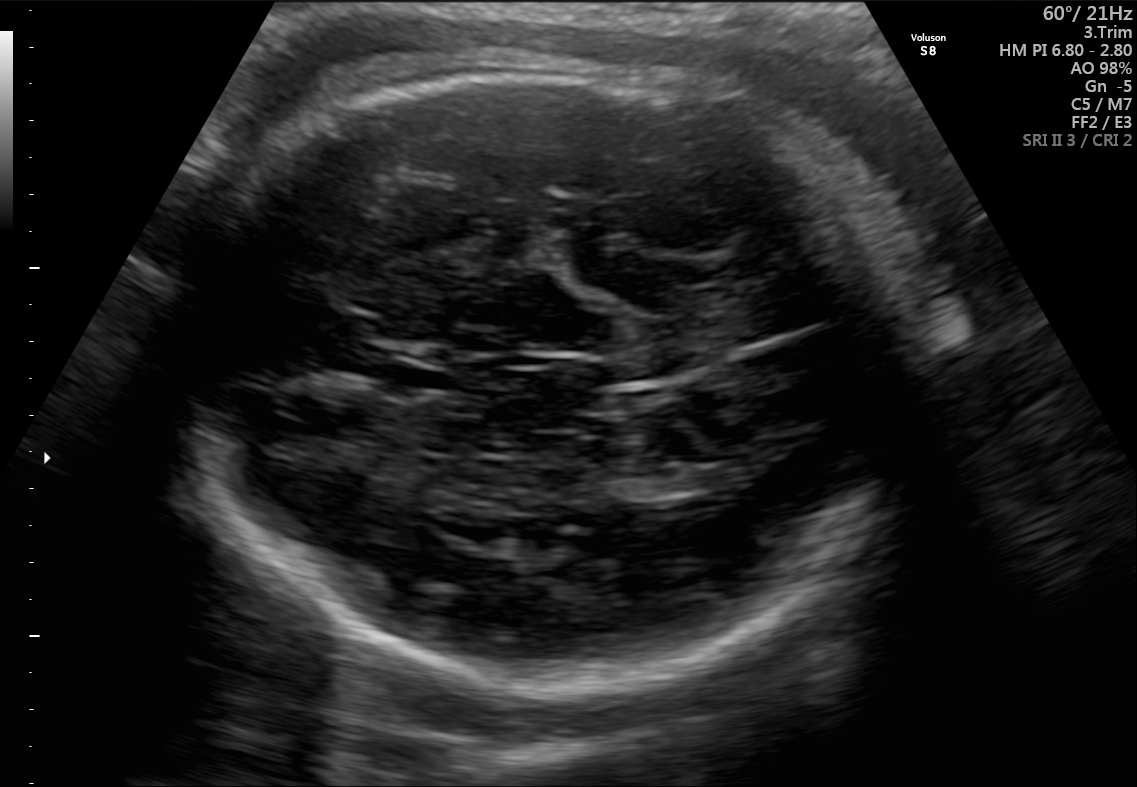
Fetal brain, trans-thalamic plane. Locate the fetal head.

Head: [167,67,918,682]